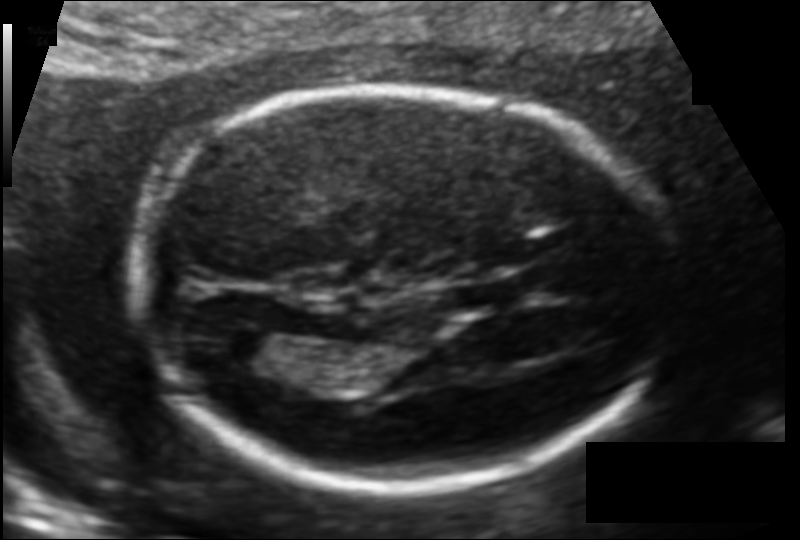
In this fetal head ultrasound, give bounding boxes for the head outline, cavum septum pellucidum (CSP), and lateral ventricle (LV), where visible. Image width: 87.0 mm.

Head: [138,88,665,489]
Lateral ventricle: [214,326,289,374]